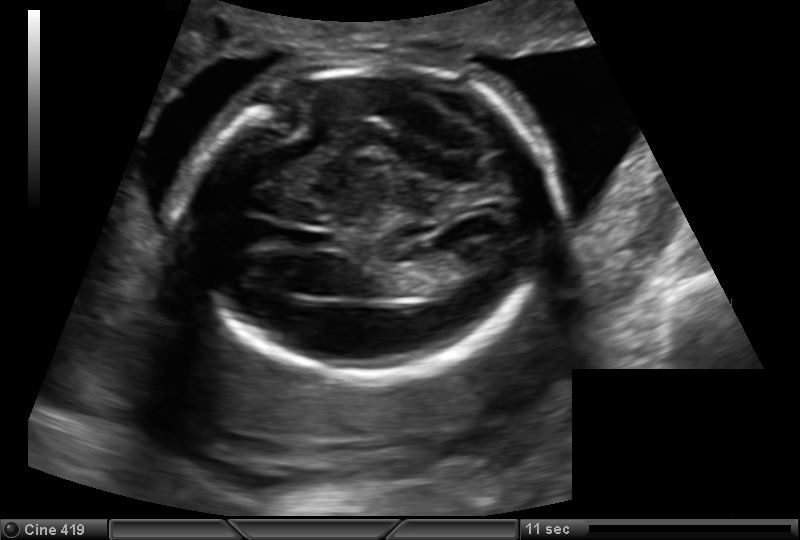
Measure the fetal head circumference shown in this ultrasound image. Image width: 122.2 mm.

Head circumference: 170.7 mm.